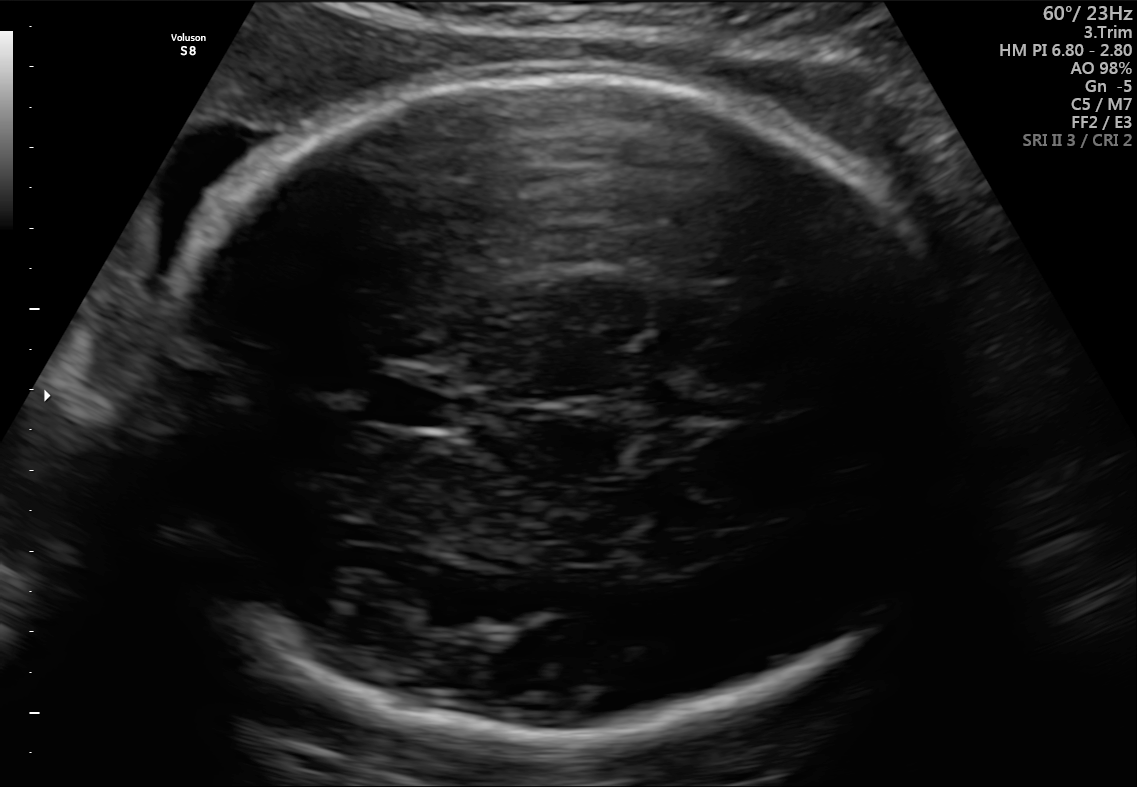
Fetal brain, trans-thalamic plane. Where is the fetal head?

Head bounding box: [159,75,964,743]